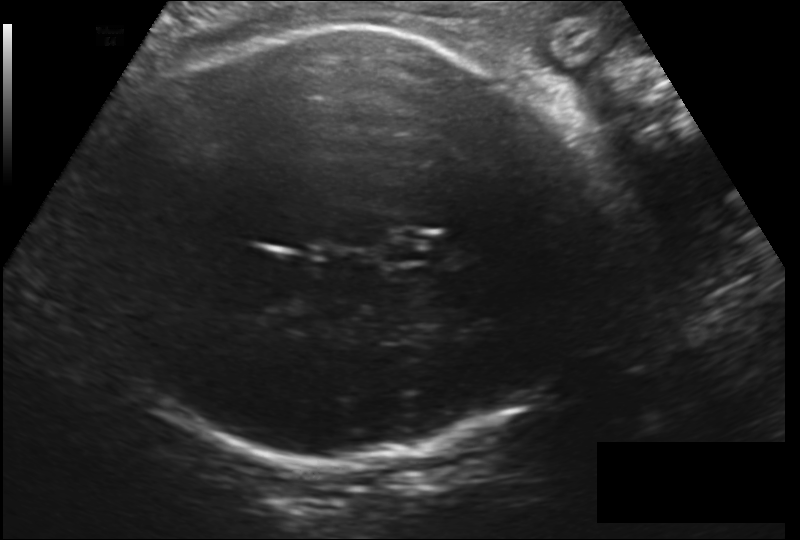
Estimate the fetal head circumference from this 2D ultrasound.

Head circumference: 330.9 mm (image width 169.8 mm).